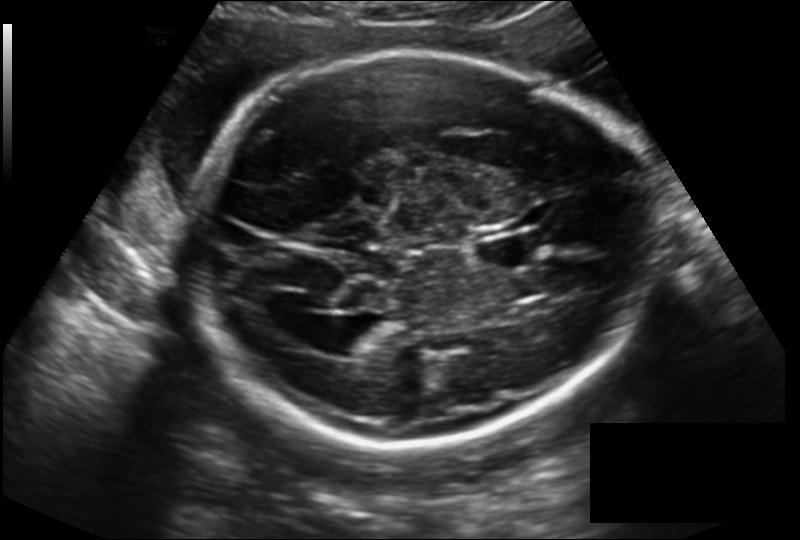
From this fetal ultrasound, estimate the head circumference (image width 155.0 mm).

Head circumference: 270.3 mm.